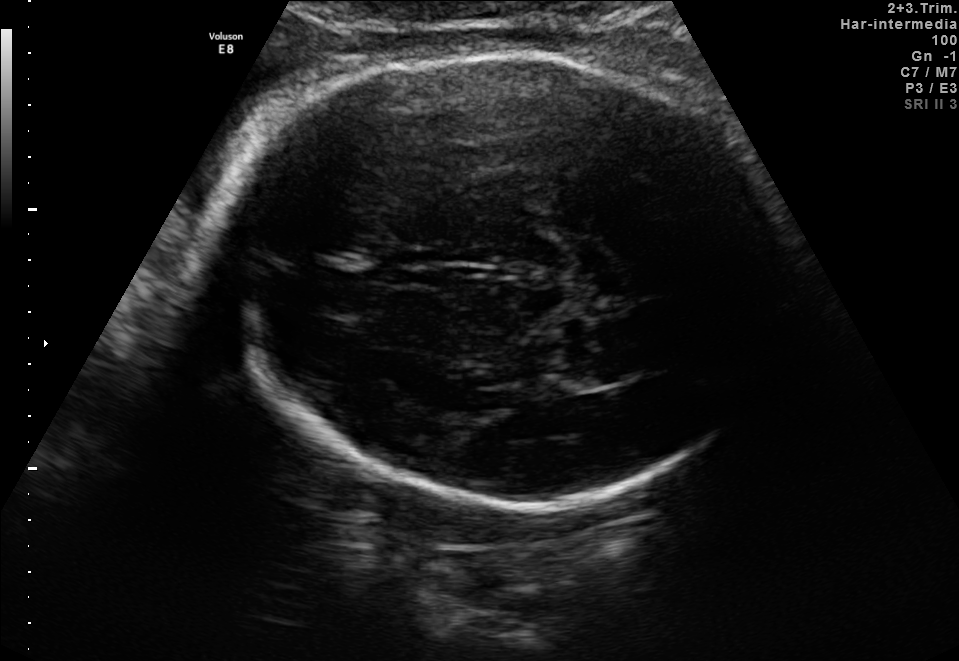
Fetal brain, trans-thalamic plane. Give [x1,y1,x2,y2] bounding boxes for each visible structure among: fetal head, CSP, LV.

Head: [219,52,788,513]